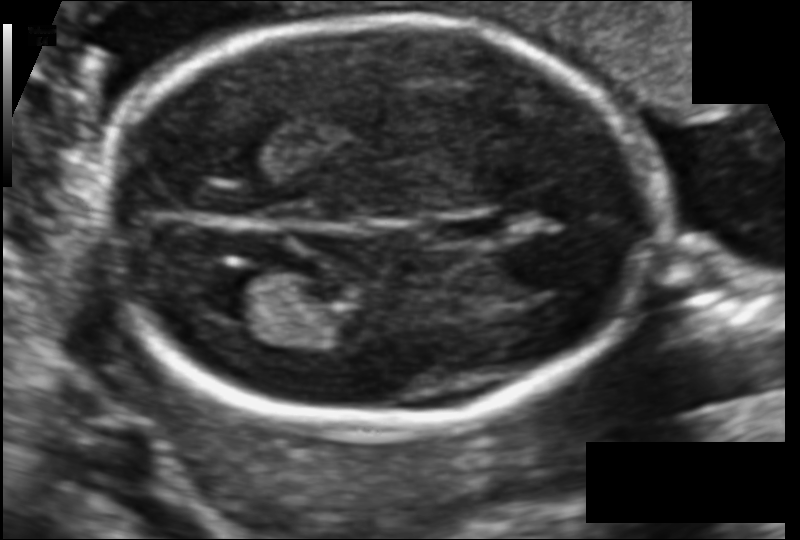
Fetal head ultrasound. Image width: 84.6 mm. Where is the cavum septum pellucidum?

CSP bounding box: [426,209,507,247]